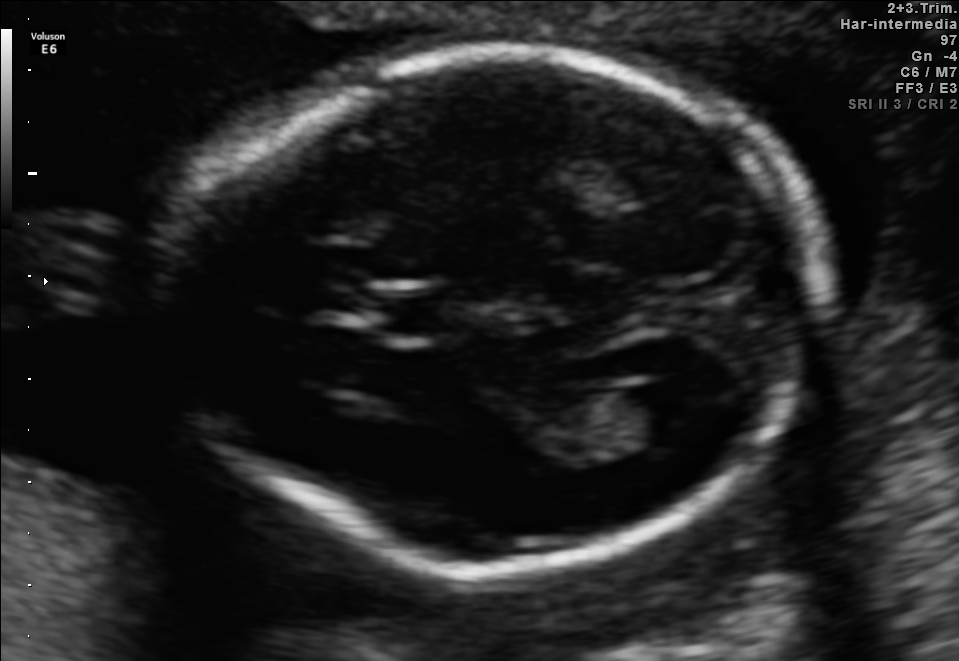
Classify this ultrasound image as one of these — fetal abdomen, fetal brain, fetal femur, fetal thorax, maternal cervix, or other. If it's fetal brain and one of the three standard brain planes (trans-thalamic, trans-cerebellum, trans-ventricular), name which.

Fetal brain (trans-ventricular plane)